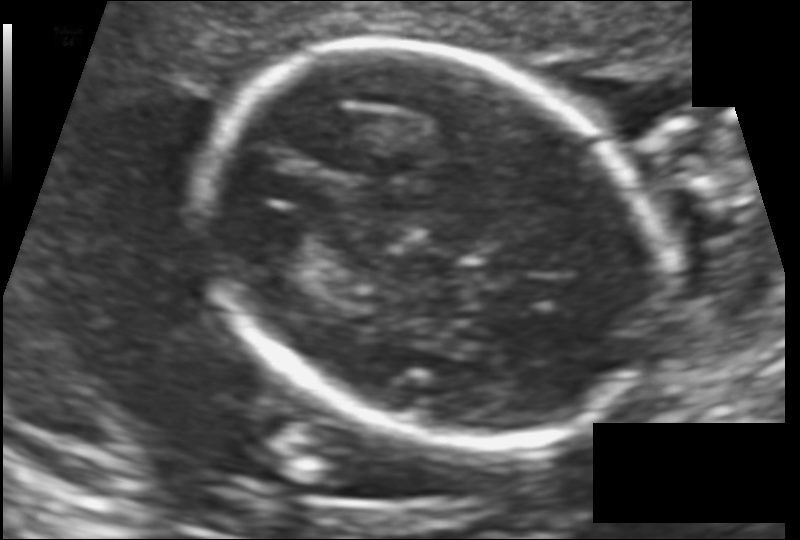
Fetal head ultrasound. Image width: 101.0 mm. Locate the fetal head and, if visible, the cavum septum pellucidum (CSP) and lateral ventricle (LV). Give bounding boxes as [x1,y1,x2,y2].

Head: [199,46,652,442]